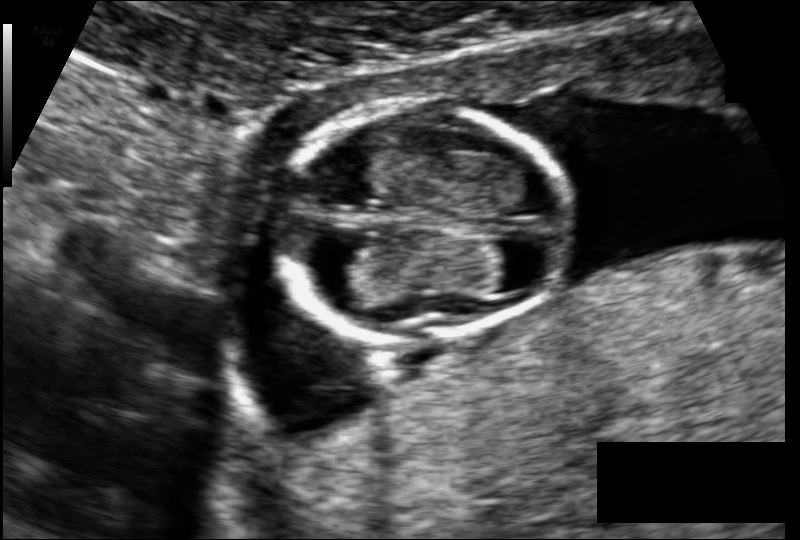
Measure the fetal head circumference shown in this ultrasound image. Image width: 78.5 mm.

Head circumference: 83.4 mm.